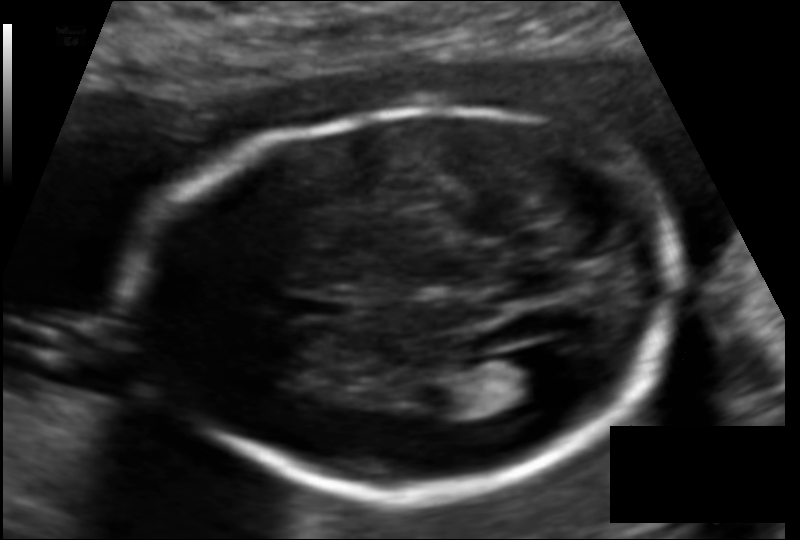
Estimate the fetal head circumference from this 2D ultrasound. Image width: 91.1 mm.

Head circumference: 176.0 mm.